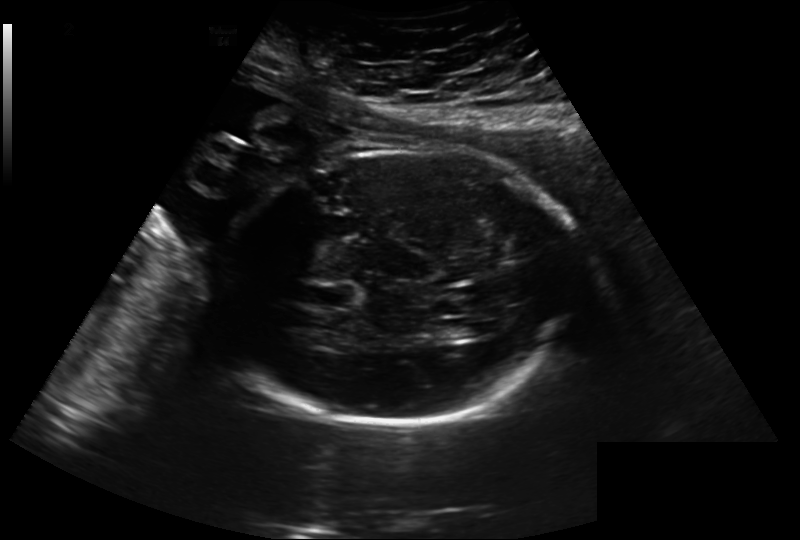
Fetal head ultrasound. Image width: 208.3 mm. Locate the fetal head and, if visible, the cavum septum pellucidum (CSP) and lateral ventricle (LV). Give bounding boxes as [x1,y1,x2,y2].

Head: [215,150,576,423]
CSP: [309,284,356,310]
Lateral ventricle: [437,317,476,340]